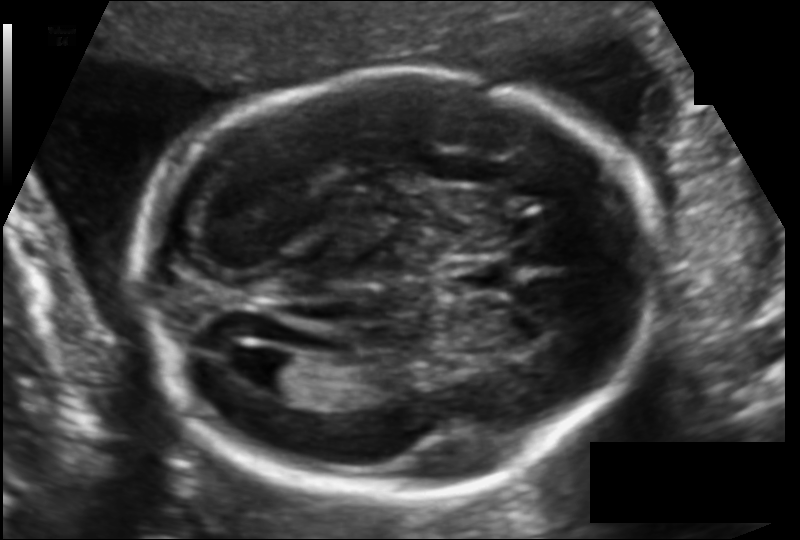
Fetal head ultrasound. Image width: 97.1 mm. Locate the lateral ventricle.

Lateral ventricle: [246,345,309,394]